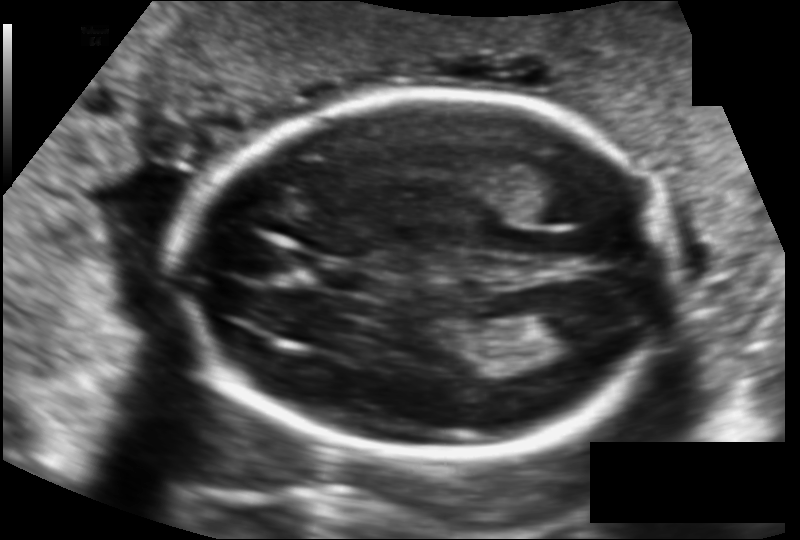
Fetal head ultrasound. Image width: 98.9 mm. Where is the cavum septum pellucidum?

CSP bounding box: [317,259,380,299]